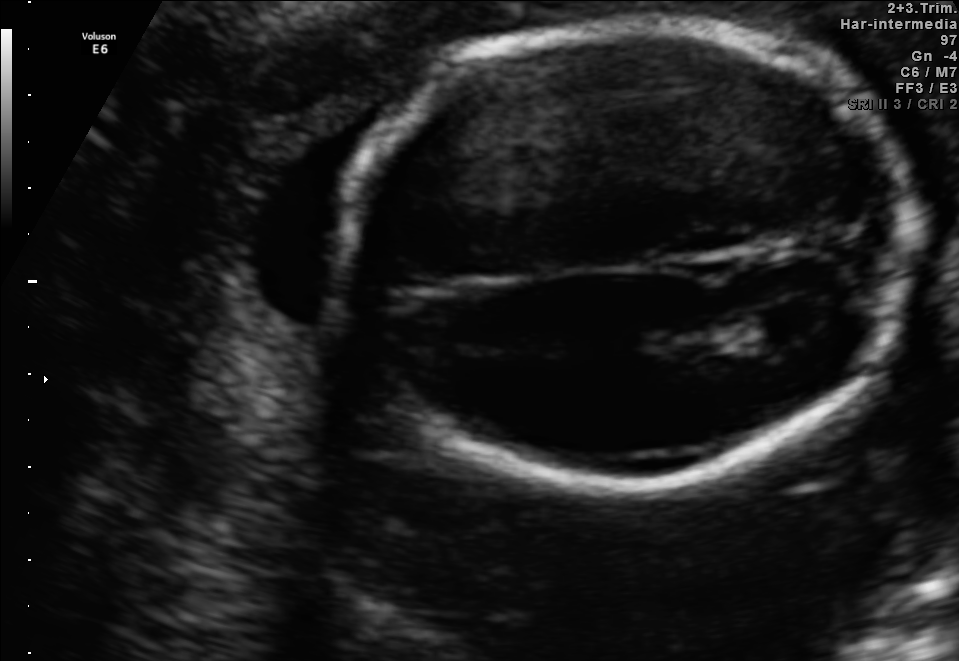
In this fetal brain, trans-ventricular plane, give the bounding box of the fetal head.

[330,11,923,502]